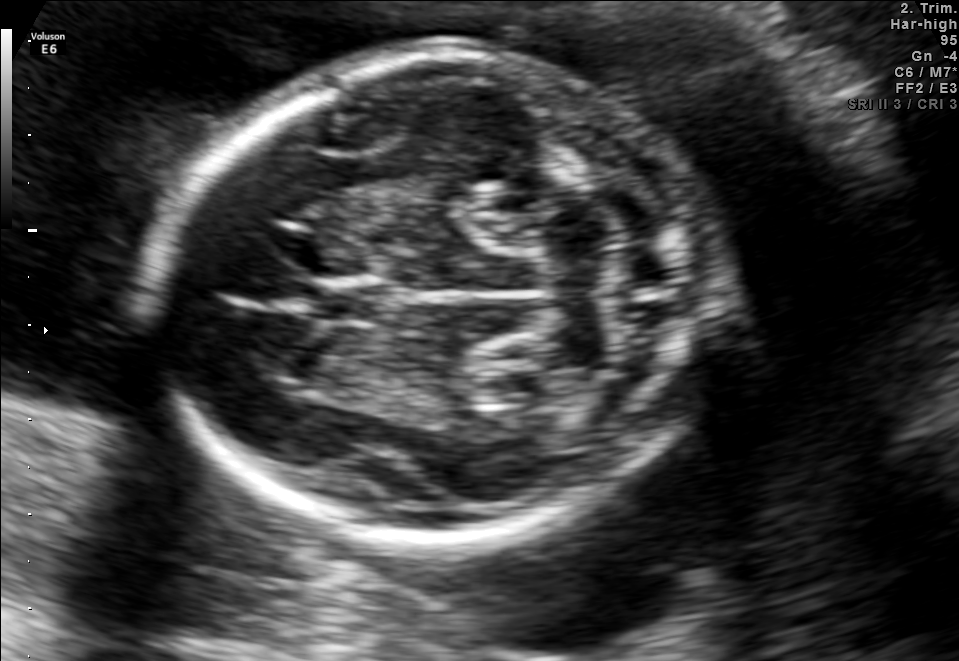
Fetal brain, trans-cerebellum plane. Where is the cavum septum pellucidum?

CSP bounding box: [309,281,384,324]